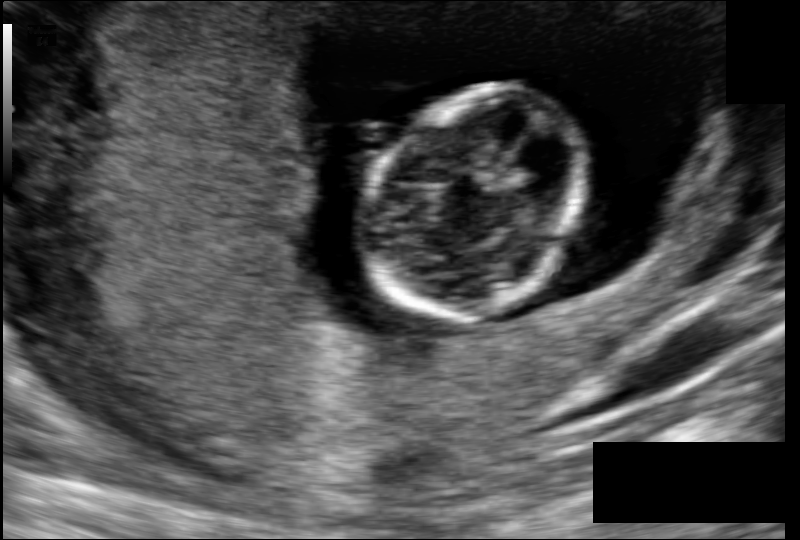
Fetal head ultrasound. Image width: 86.3 mm. Give [x1,y1,x2,y2] bounding boxes for each visible structure among: fetal head, CSP, LV.

Head: [360,86,588,324]